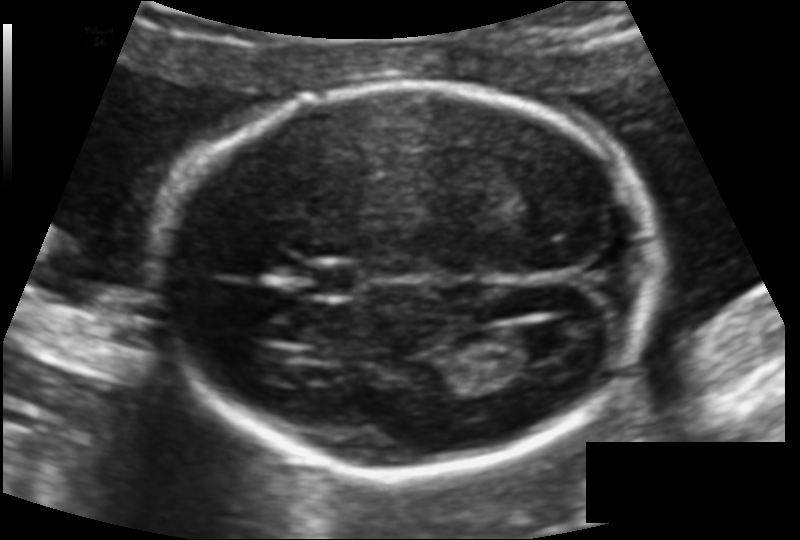
Fetal head ultrasound. Image width: 93.9 mm. Where is the cavum septum pellucidum?

CSP bounding box: [303,264,361,299]